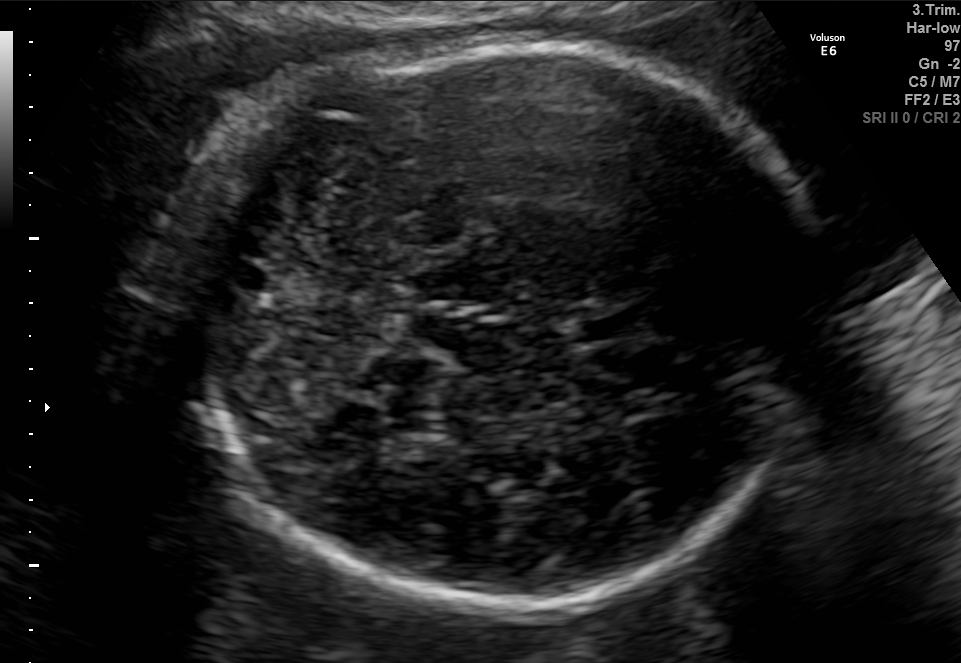
In this fetal brain, trans-cerebellum plane, give bounding boxes for the head outline, cavum septum pellucidum (CSP), and lateral ventricle (LV), where visible.

Head: [220,48,805,615]
CSP: [571,309,645,345]